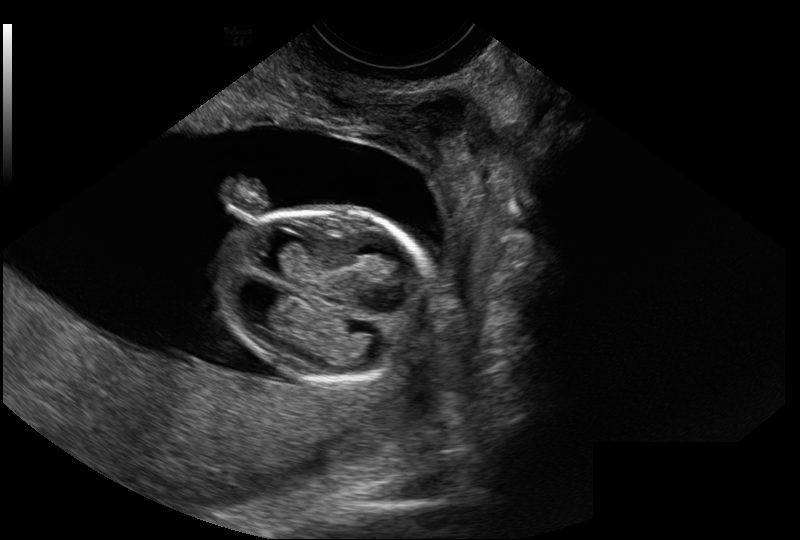
Estimate the fetal head circumference from this 2D ultrasound.

Head circumference: 73.0 mm (image width 91.6 mm).